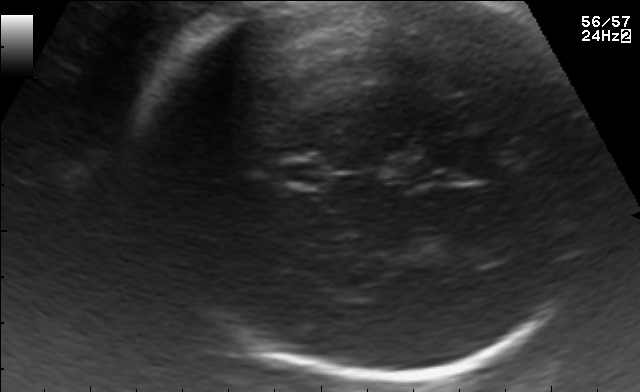
In this fetal brain, trans-thalamic plane, give bounding boxes for the head outline, cavum septum pellucidum (CSP), and lateral ventricle (LV), where visible.

Head: [137,1,602,377]
CSP: [283,164,321,182]